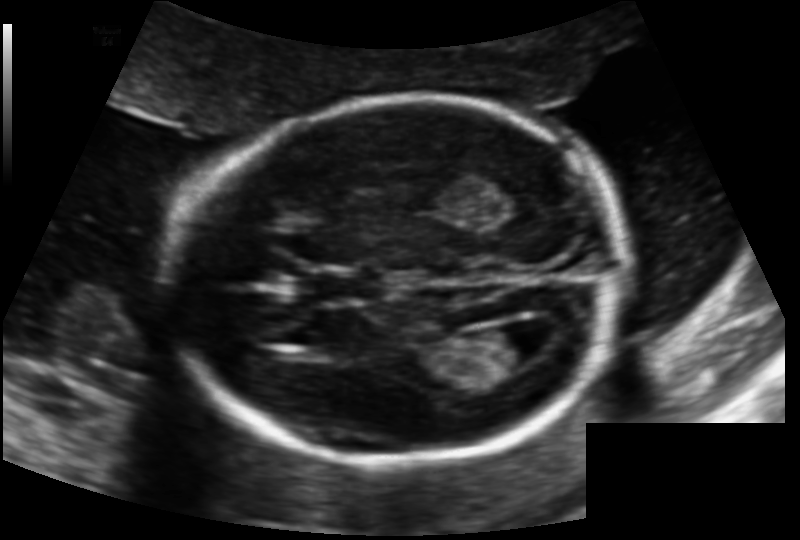
Fetal head ultrasound. Image width: 104.9 mm. Where is the fetal head?

Head bounding box: [174,97,624,464]